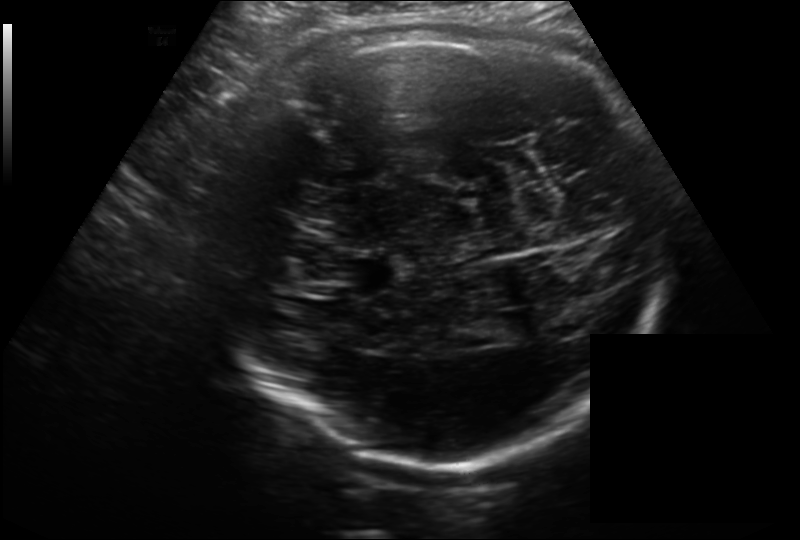
Fetal head ultrasound. Image width: 171.5 mm. Give [x1,y1,x2,y2] bounding boxes for each visible structure among: fetal head, CSP, LV.

Head: [218,16,664,459]
CSP: [336,254,400,293]